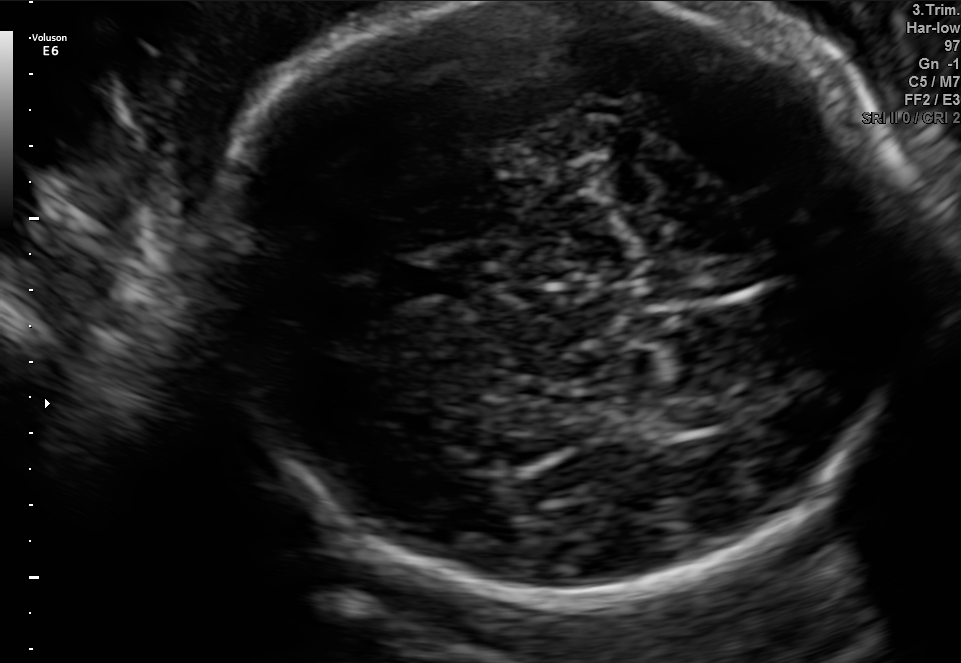
Fetal brain, trans-thalamic plane. Locate the cavum septum pellucidum.

CSP: [396,258,487,305]